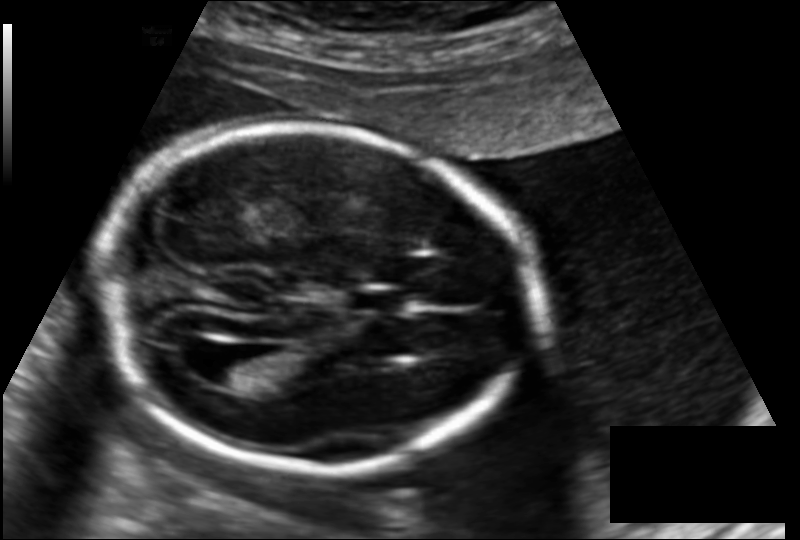
Estimate the fetal head circumference from this 2D ultrasound. Image width: 115.9 mm.

Head circumference: 184.1 mm.